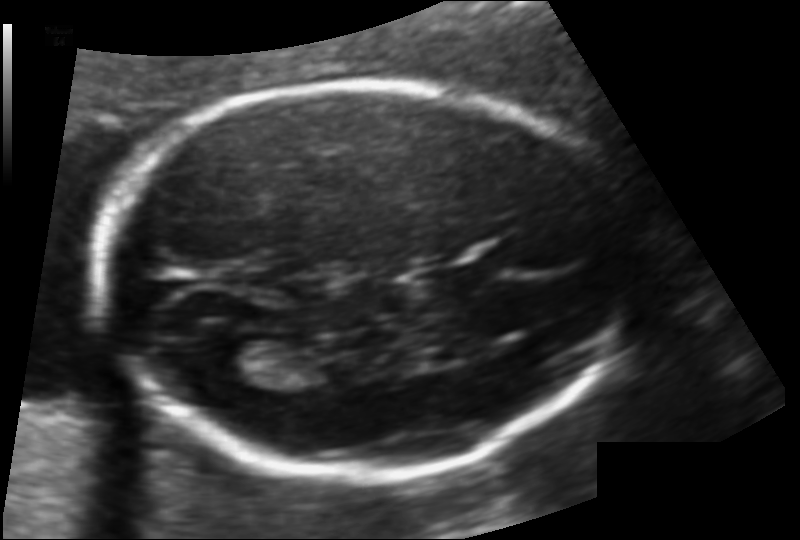
In this fetal head ultrasound, give the bounding box of the cavum septum pellucidum. Image width: 93.3 mm.

[430,258,490,301]